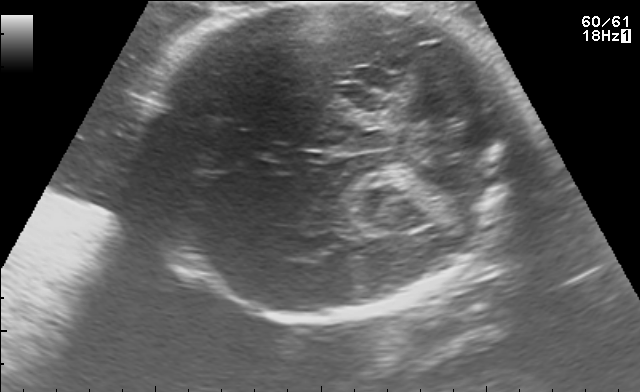
Fetal brain, trans-thalamic plane. Locate the fetal head.

Head: [115,3,527,321]